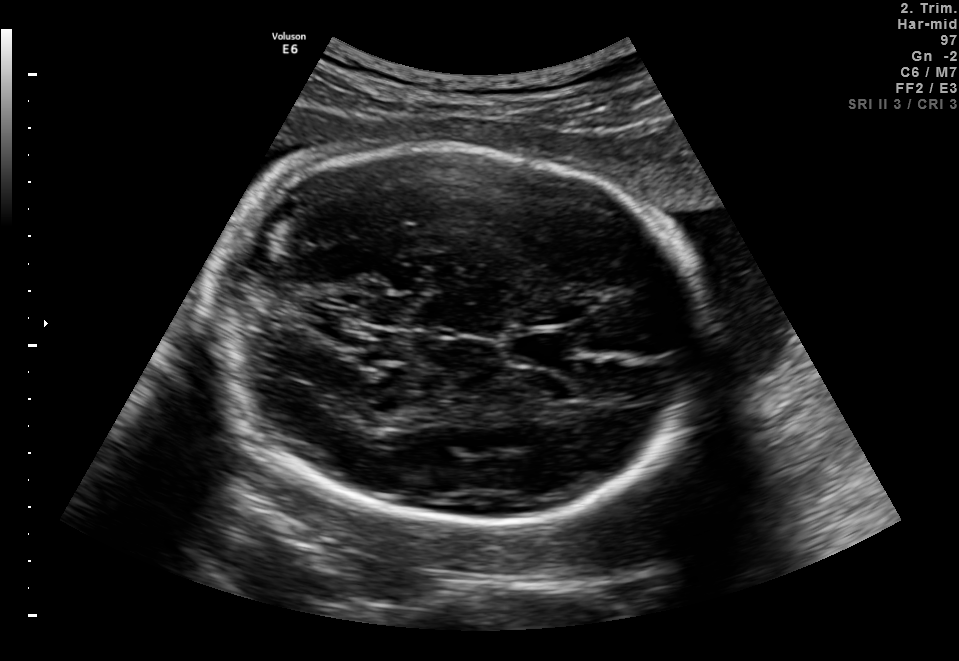
In this fetal brain, trans-thalamic plane, give the bounding box of the cavum septum pellucidum.

[512,333,575,365]